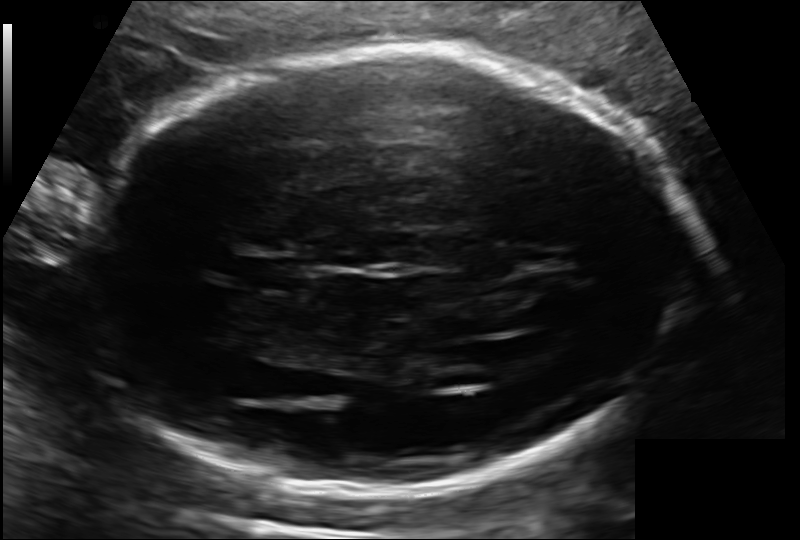
In this fetal head ultrasound, give the bounding box of the fetal head. Image width: 114.4 mm.

[79,48,694,495]